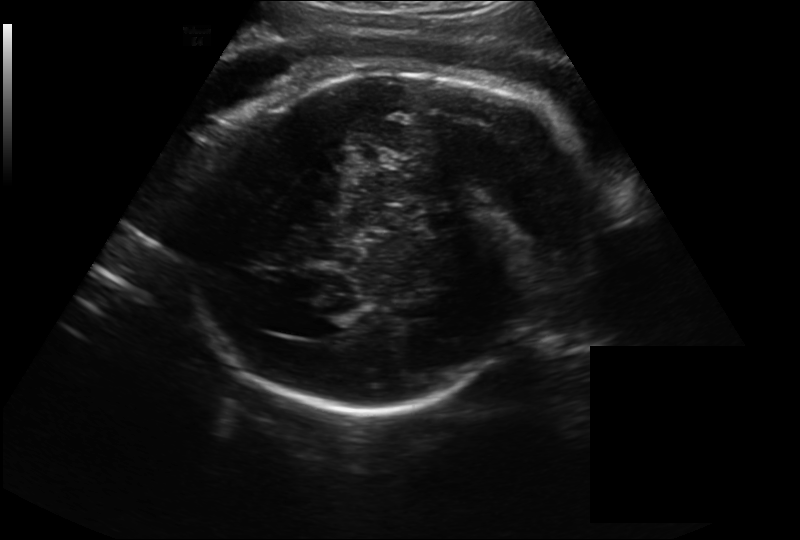
From this fetal ultrasound, estimate the head circumference (image width 209.3 mm).

Head circumference: 312.5 mm.